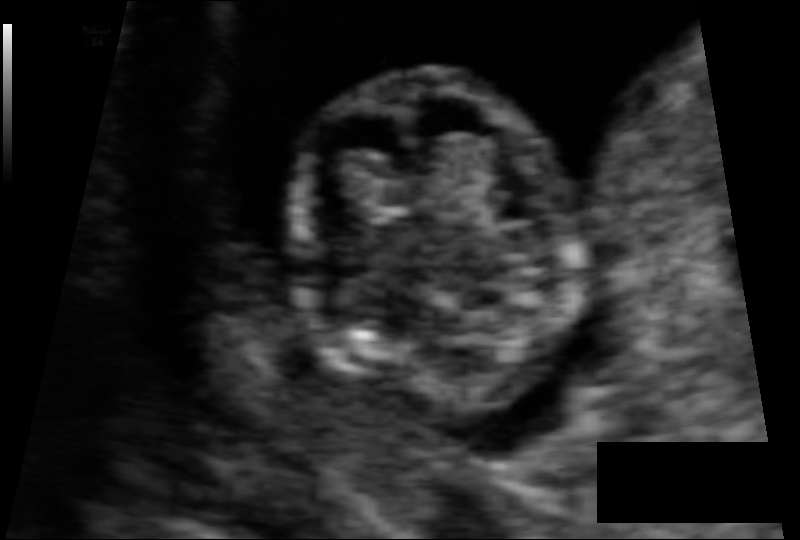
From this fetal ultrasound, estimate the head circumference (image width 52.5 mm).

Head circumference: 67.8 mm.